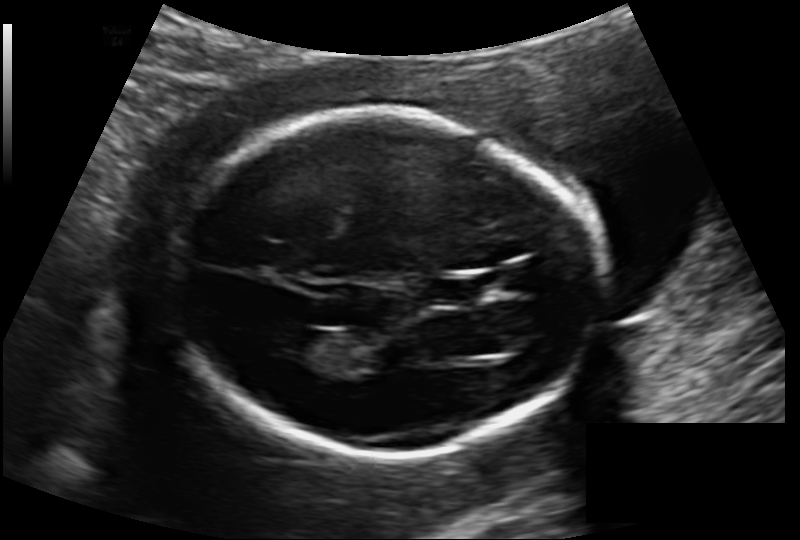
Fetal head ultrasound. Image width: 106.3 mm. Where is the lateral ventricle?

Lateral ventricle bounding box: [265,322,331,366]